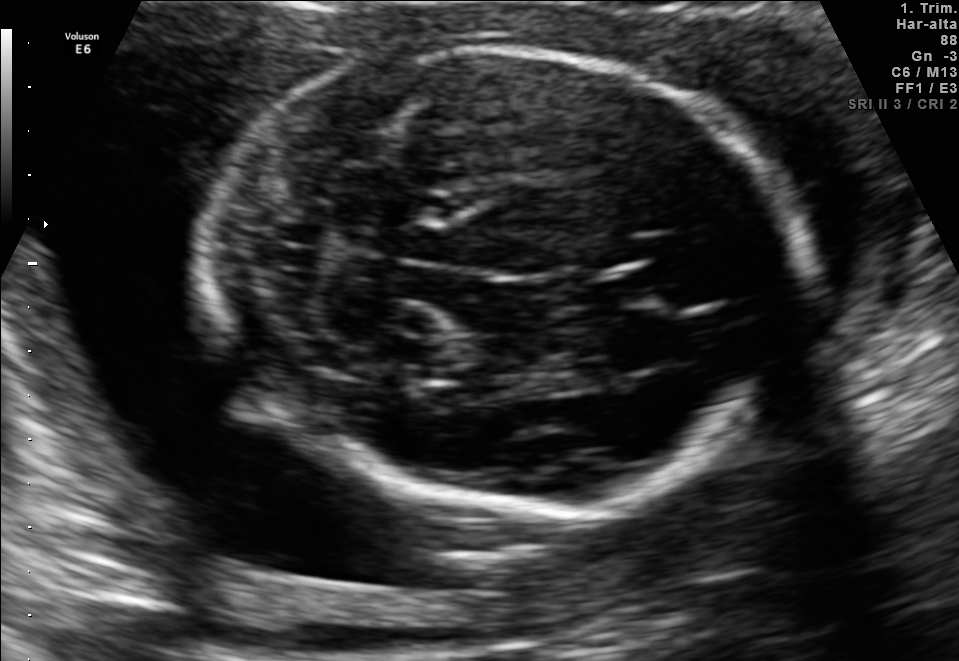
Classify this ultrasound image as one of these — fetal abdomen, fetal brain, fetal femur, fetal thorax, maternal cervix, or other. If it's fetal brain and one of the three standard brain planes (trans-thalamic, trans-cerebellum, trans-ventricular), name which.

Fetal brain (trans-cerebellum plane)